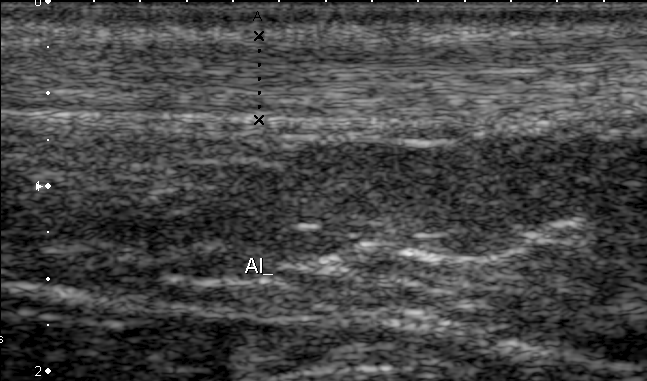
This is a 2D ultrasound frame. Does it show fetal abdomen, fetal brain, fetal femur, fetal thorax, maternal cervix, or other? If it's fetal brain and one of the three standard brain planes (trans-thalamic, trans-cerebellum, trans-ventricular), name which.

Other